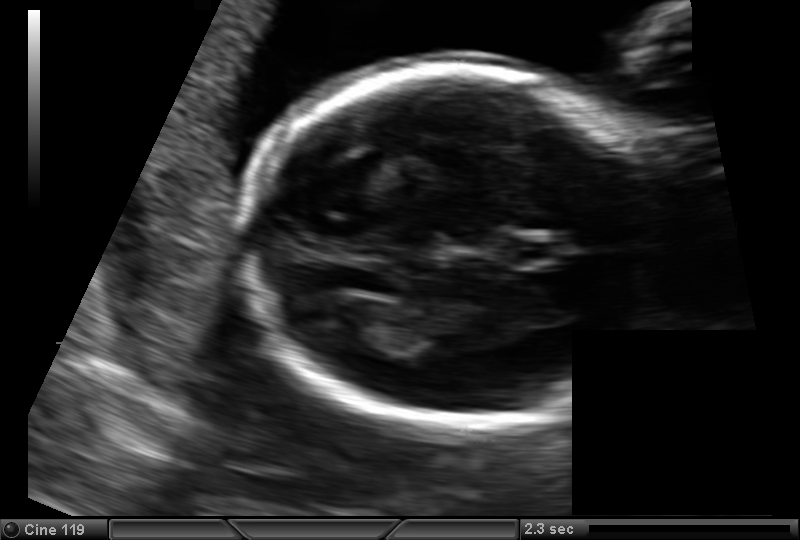
In this fetal head ultrasound, give bounding boxes for the head outline, cavum septum pellucidum (CSP), and lateral ventricle (LV), where visible. Image width: 103.2 mm.

Head: [246,65,664,424]
CSP: [507,234,562,269]
Lateral ventricle: [307,292,379,346]